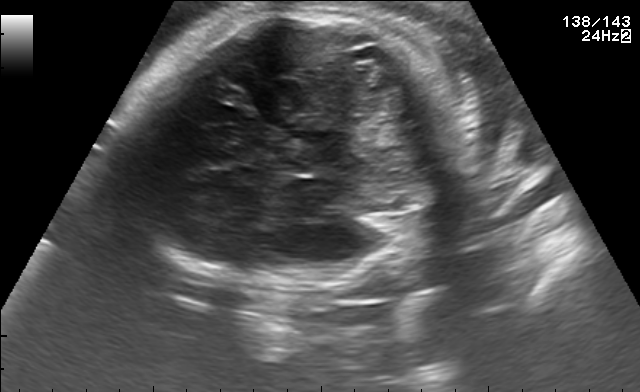
Fetal brain, trans-thalamic plane. Locate the fetal head.

Head: [125,9,454,288]